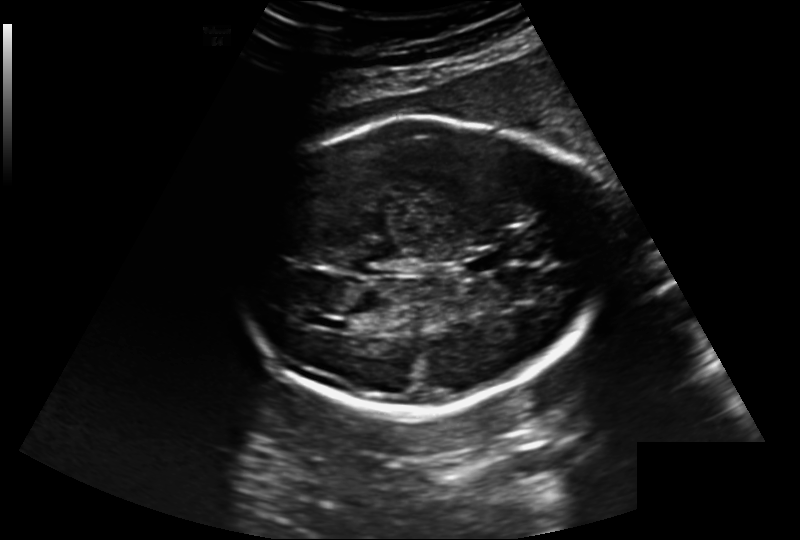
Fetal head ultrasound. Image width: 175.6 mm. Where is the fetal head?

Head bounding box: [235,115,610,413]